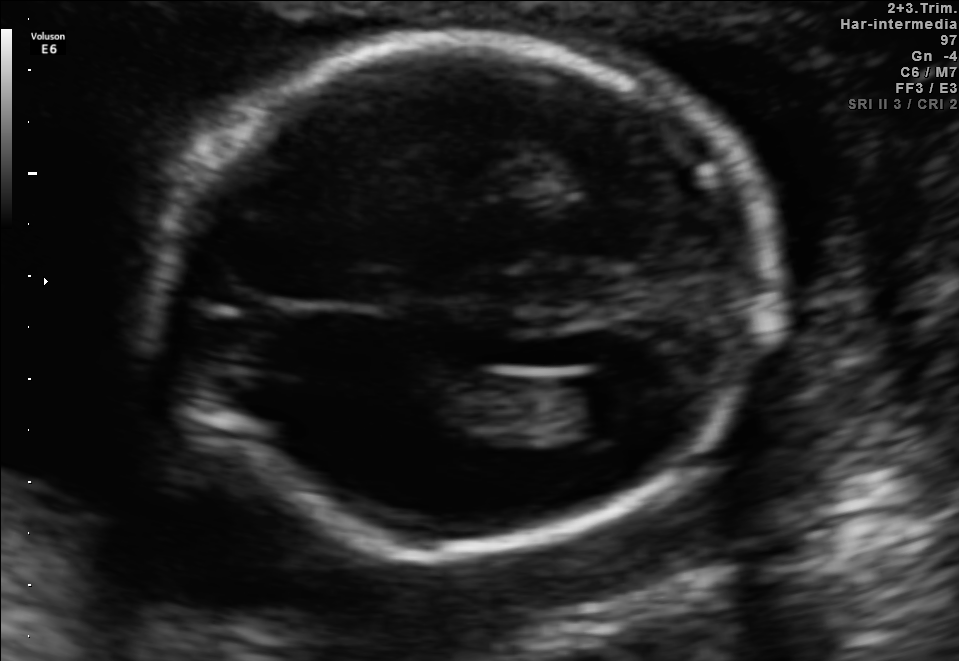
Fetal brain, trans-ventricular plane. Locate the fetal head.

Head: [125,30,790,561]